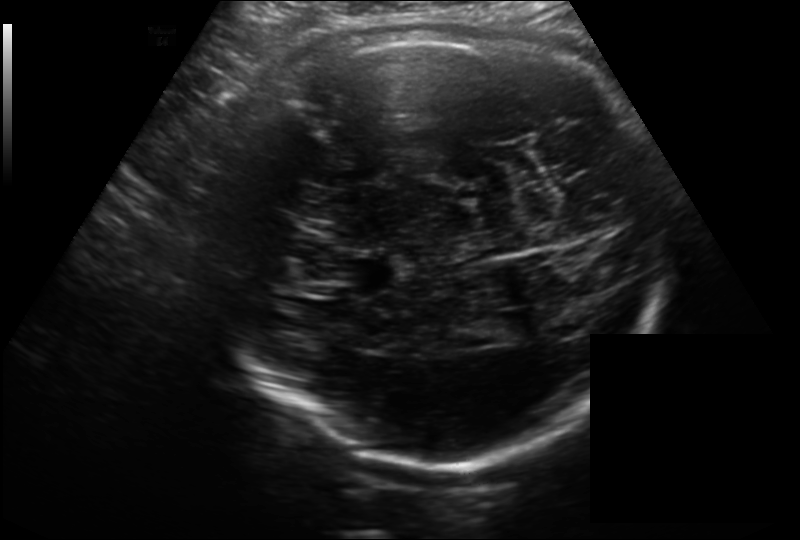
Fetal head ultrasound. Image width: 171.5 mm. Locate the cavum septum pellucidum.

CSP: [336,254,400,293]